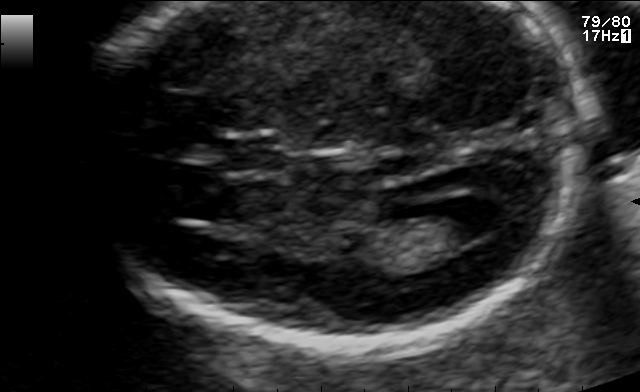
Classify this ultrasound image as one of these — fetal abdomen, fetal brain, fetal femur, fetal thorax, maternal cervix, or other. If it's fetal brain and one of the three standard brain planes (trans-thalamic, trans-cerebellum, trans-ventricular), name which.

Fetal brain (trans-ventricular plane)